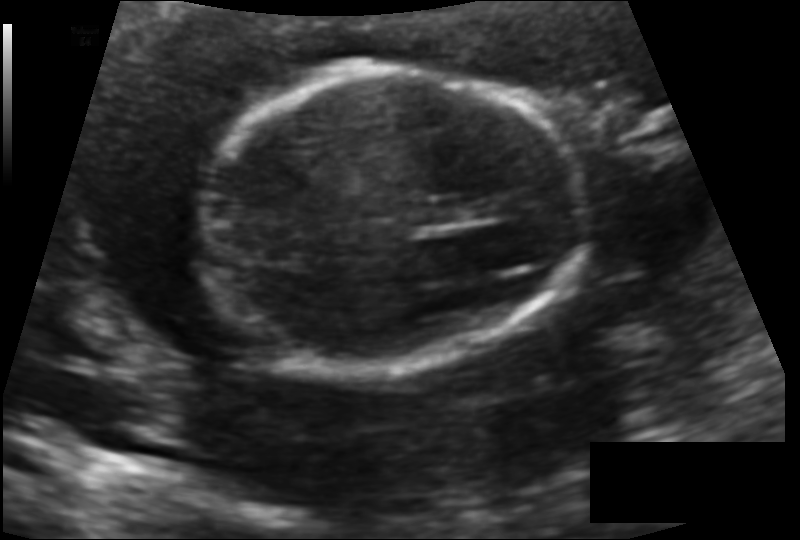
In this fetal head ultrasound, give the bounding box of the fetal head. Image width: 90.0 mm.

[207,71,580,364]